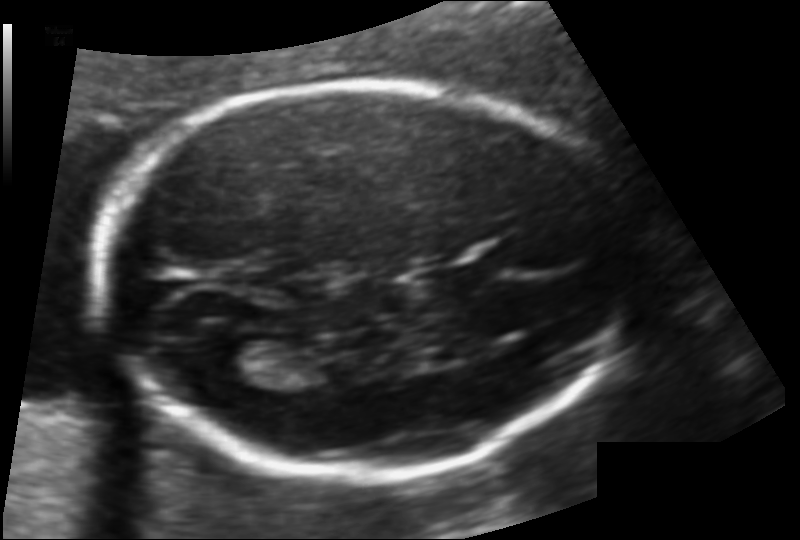
Fetal head ultrasound. Image width: 93.3 mm. Where is the cavum septum pellucidum?

CSP bounding box: [430,258,490,301]